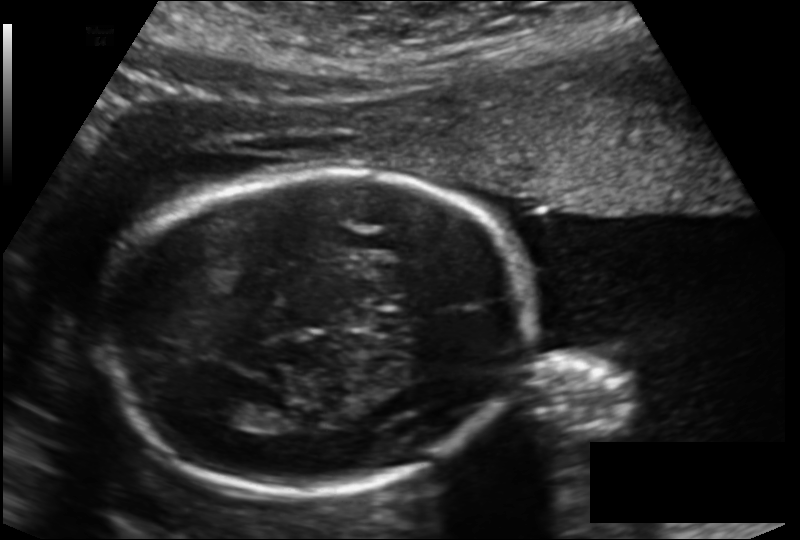
Estimate the fetal head circumference from this 2D ultrasound.

Head circumference: 183.0 mm (image width 123.8 mm).